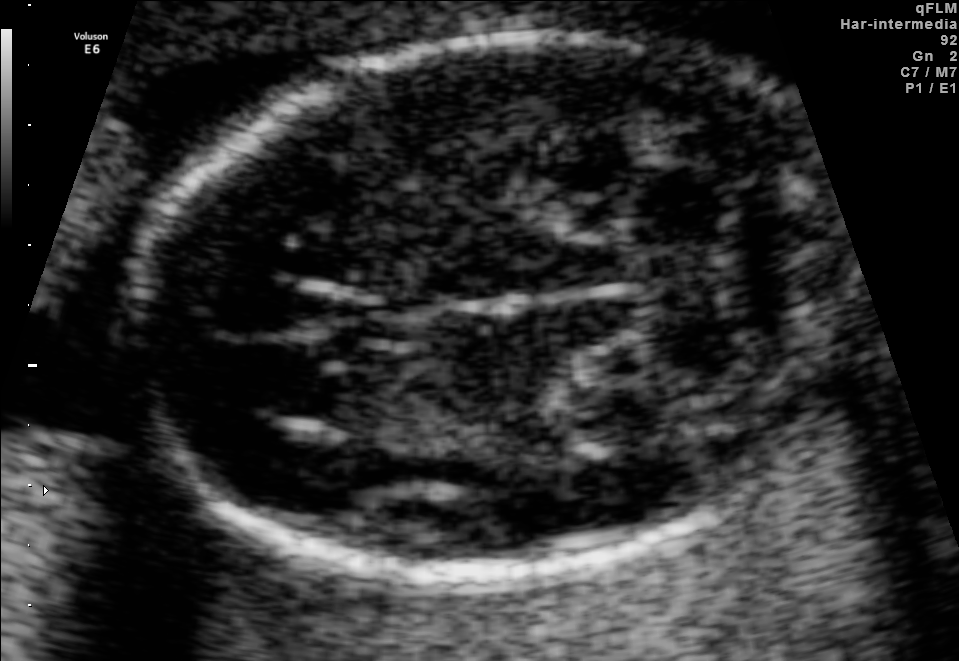
Fetal brain, trans-cerebellum plane. Locate the fetal head and, if visible, the cavum septum pellucidum (CSP) and lateral ventricle (LV). Give bounding boxes as [x1,y1,x2,y2].

Head: [136,33,847,576]